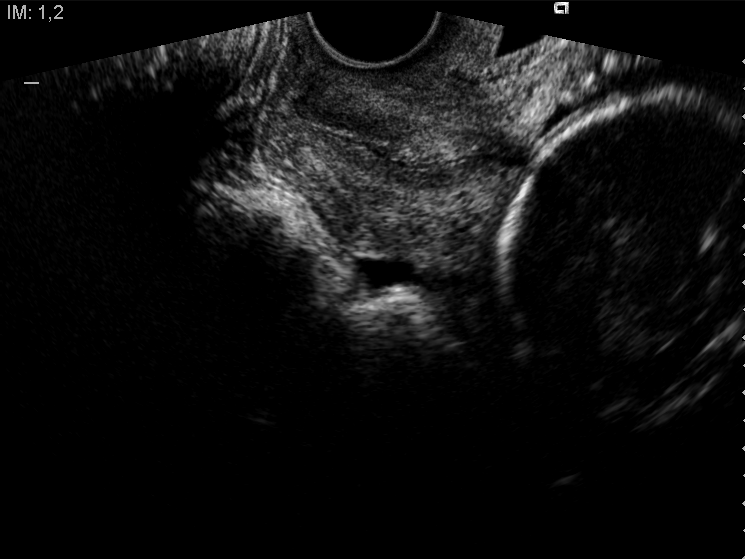
Which standard ultrasound plane is shown: fetal abdomen, fetal brain, fetal femur, fetal thorax, maternal cervix, or other? If it's fetal brain and one of the three standard brain planes (trans-thalamic, trans-cerebellum, trans-ventricular), name which.

Maternal cervix